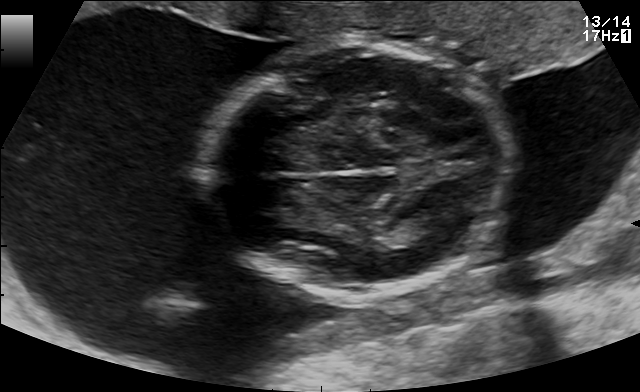
In this fetal brain, trans-thalamic plane, give the bounding box of the fetal head.

[205,45,509,297]